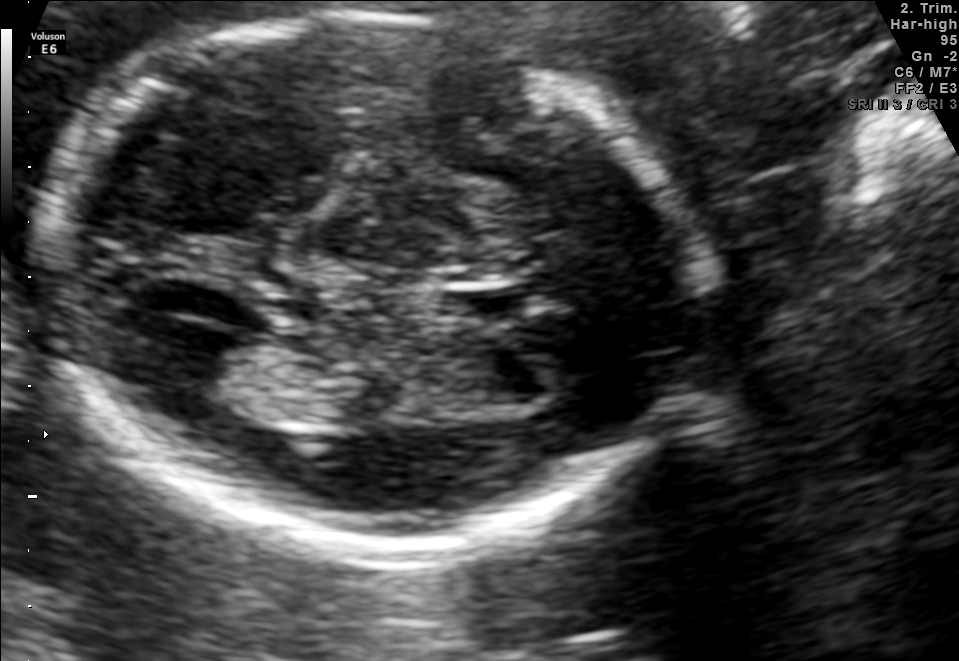
Identify the standard plane in this ultrasound image: fetal abdomen, fetal brain, fetal femur, fetal thorax, maternal cervix, or other. If it's fetal brain and one of the three standard brain planes (trans-thalamic, trans-cerebellum, trans-ventricular), name which.

Fetal brain (trans-thalamic plane)